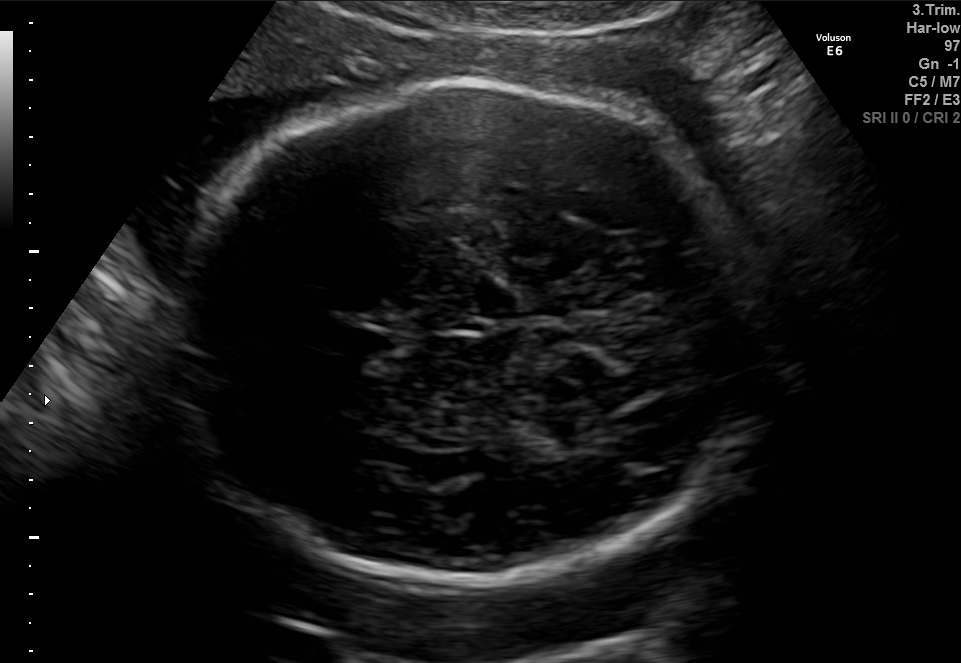
Fetal brain, trans-thalamic plane. Where is the fetal head?

Head bounding box: [174,82,775,587]